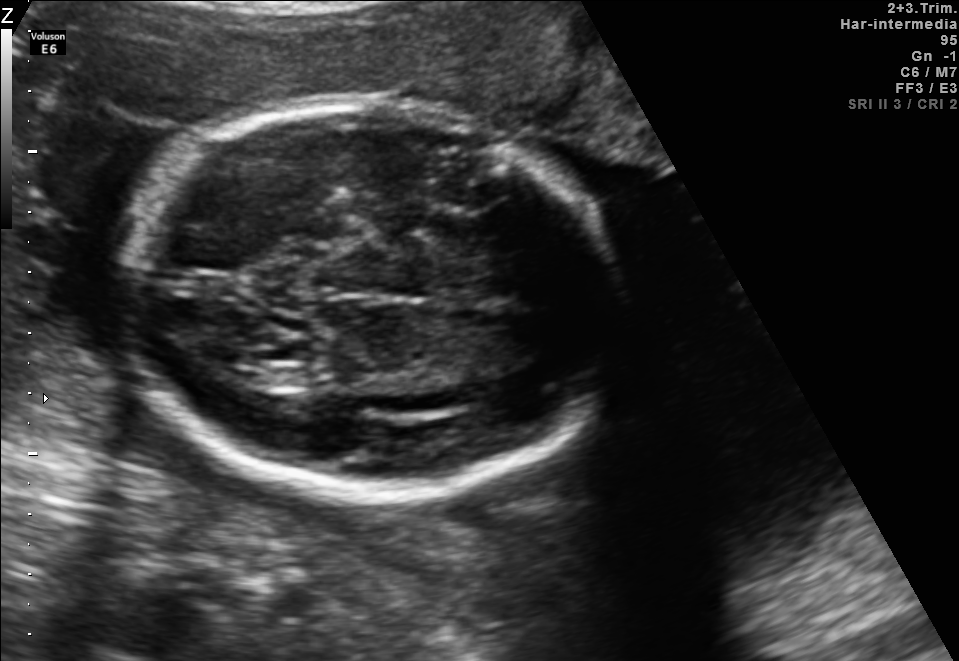
Fetal brain, trans-thalamic plane. Locate the fetal head.

Head: [118,103,615,498]